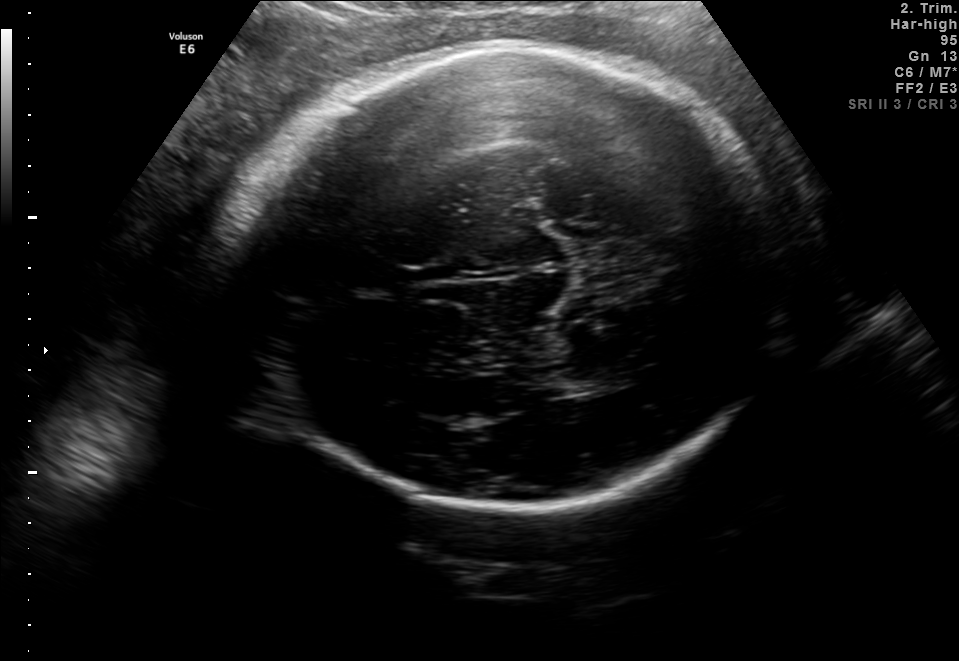
Identify the standard plane in this ultrasound image: fetal abdomen, fetal brain, fetal femur, fetal thorax, maternal cervix, or other. If it's fetal brain and one of the three standard brain planes (trans-thalamic, trans-cerebellum, trans-ventricular), name which.

Fetal brain (trans-thalamic plane)